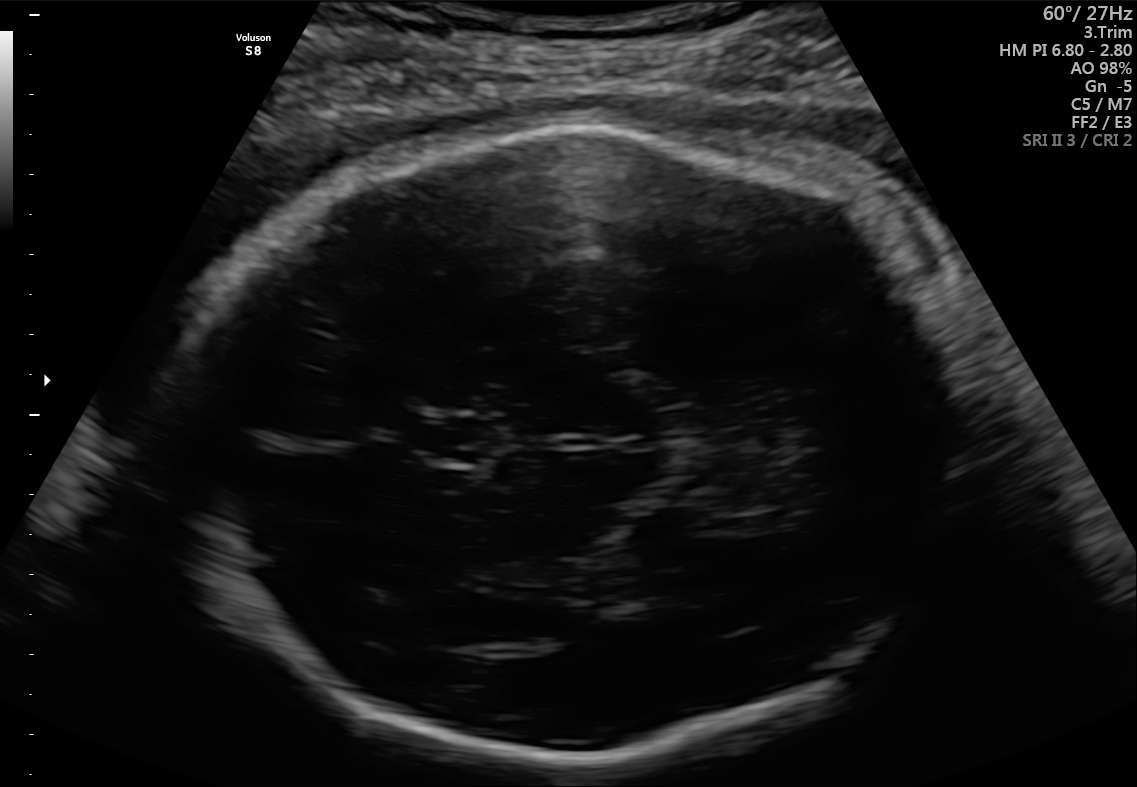
Fetal brain, trans-thalamic plane. Where is the cavum septum pellucidum?

CSP bounding box: [418,417,488,464]